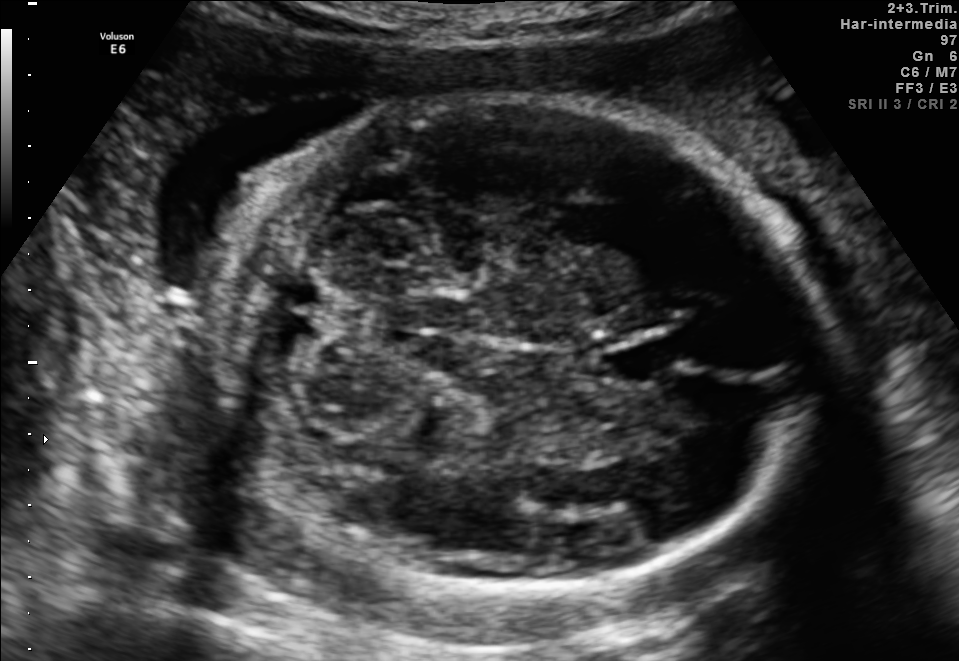
Fetal brain, trans-cerebellum plane. Locate the cavum septum pellucidum.

CSP: [595,328,681,394]